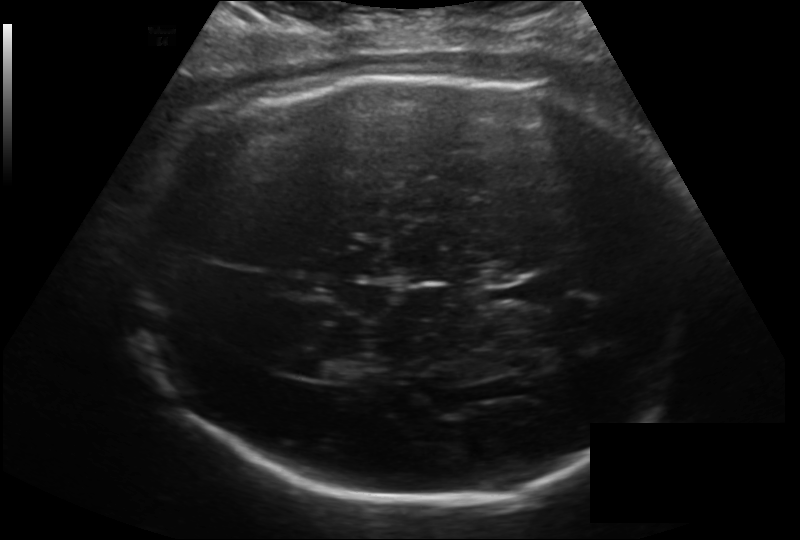
In this fetal head ultrasound, give the bounding box of the lateral ventricle. Image width: 154.4 mm.

[304,349,365,384]